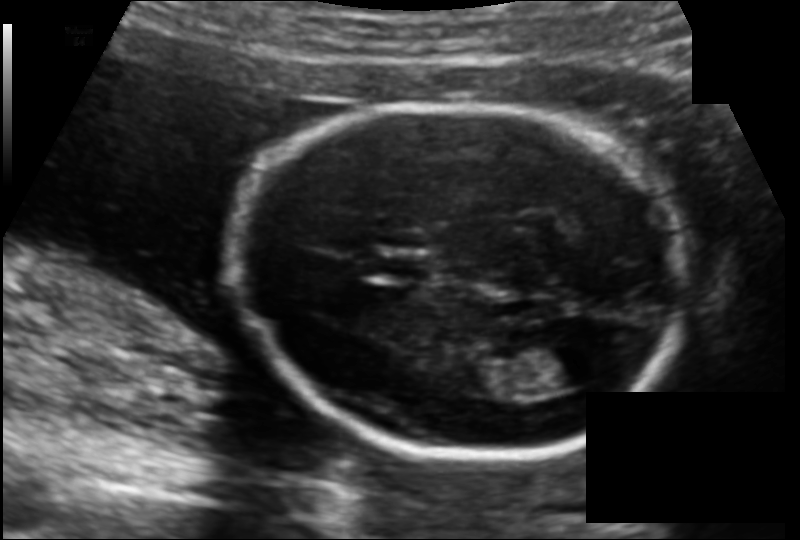
Estimate the fetal head circumference from this 2D ultrasound.

Head circumference: 165.0 mm (image width 100.4 mm).